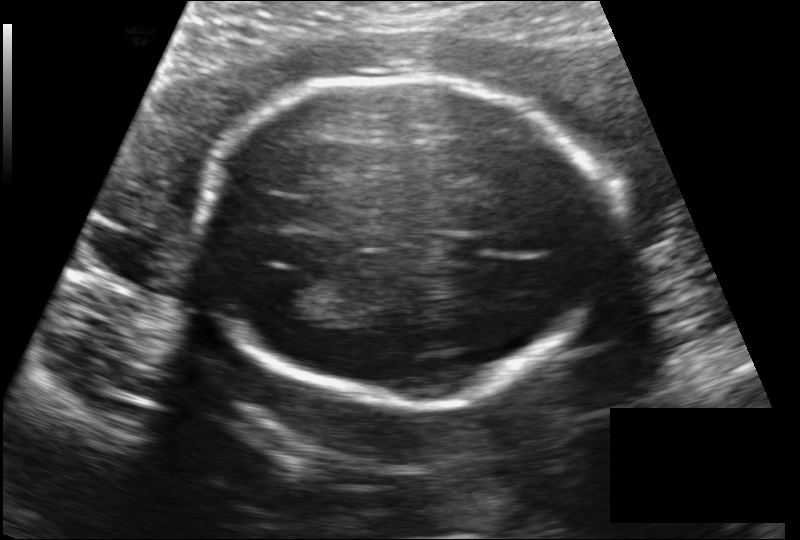
Fetal head ultrasound. Image width: 119.2 mm. Locate the fetal head and, if visible, the cavum septum pellucidum (CSP) and lateral ventricle (LV). Give bounding boxes as [x1,y1,x2,y2].

Head: [199,73,598,402]
CSP: [444,235,488,264]
Lateral ventricle: [264,276,320,318]